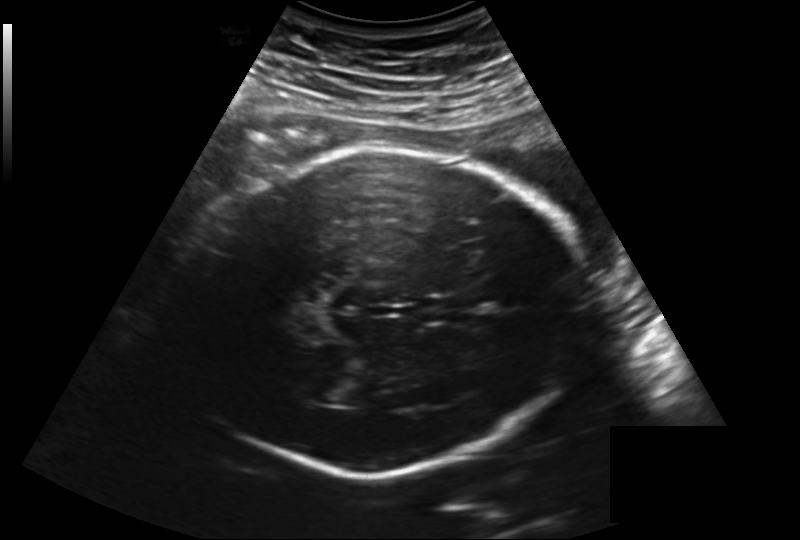
What is the fetal head circumference? Image width is 175.2 mm.

260.4 mm